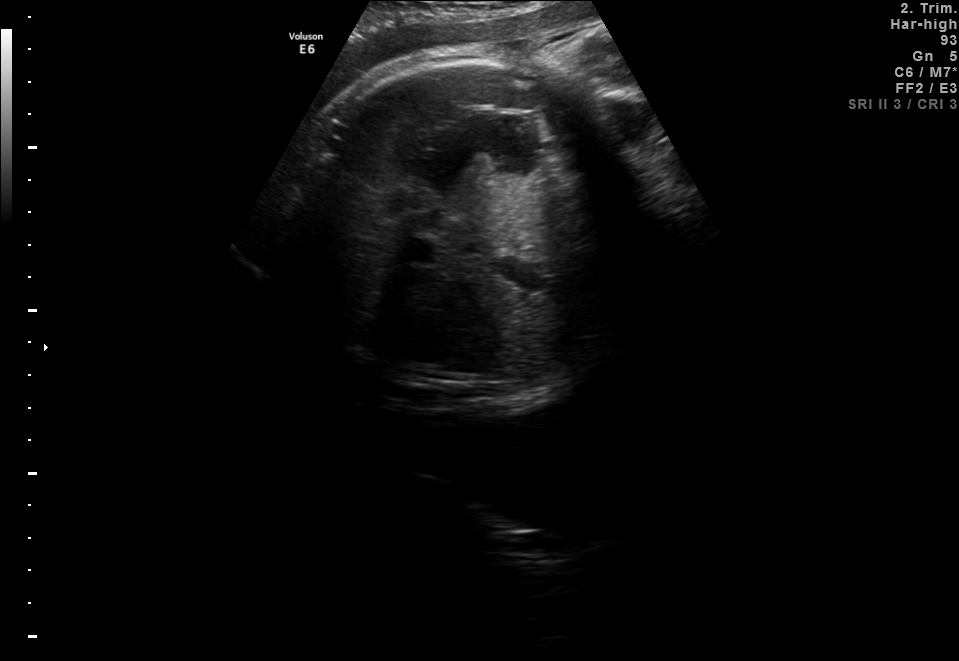
Identify the standard plane in this ultrasound image: fetal abdomen, fetal brain, fetal femur, fetal thorax, maternal cervix, or other. If it's fetal brain and one of the three standard brain planes (trans-thalamic, trans-cerebellum, trans-ventricular), name which.

Fetal abdomen